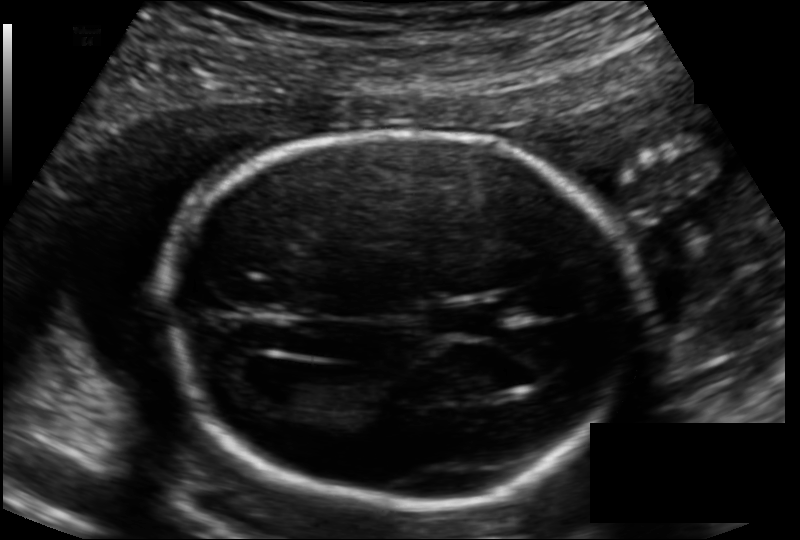
Estimate the fetal head circumference from this 2D ultrasound.

Head circumference: 171.2 mm (image width 100.8 mm).